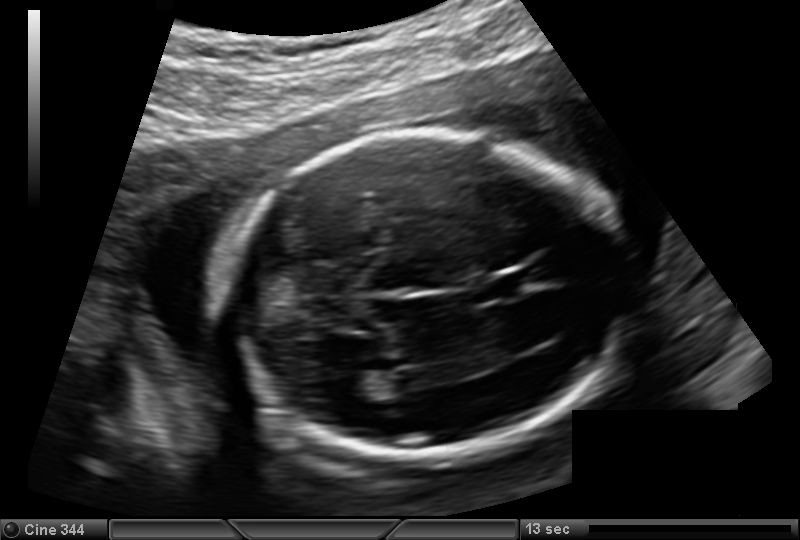
In this fetal head ultrasound, give bounding boxes for the head outline, cavum septum pellucidum (CSP), and lateral ventricle (LV), where visible. Image width: 115.3 mm.

Head: [219,127,632,462]
CSP: [477,266,534,306]
Lateral ventricle: [332,372,376,406]